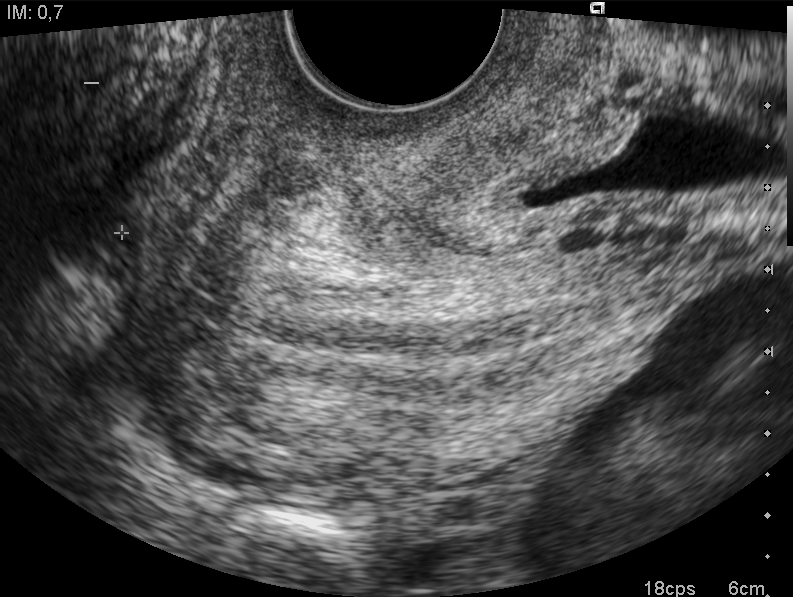
Which standard ultrasound plane is shown: fetal abdomen, fetal brain, fetal femur, fetal thorax, maternal cervix, or other? If it's fetal brain and one of the three standard brain planes (trans-thalamic, trans-cerebellum, trans-ventricular), name which.

Maternal cervix